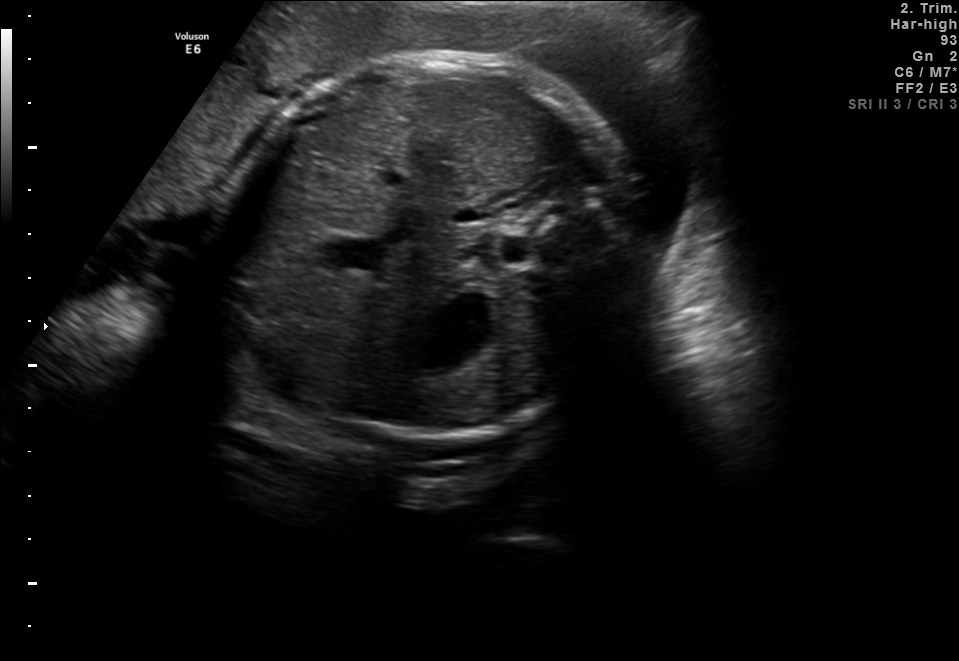
Which standard ultrasound plane is shown: fetal abdomen, fetal brain, fetal femur, fetal thorax, maternal cervix, or other? If it's fetal brain and one of the three standard brain planes (trans-thalamic, trans-cerebellum, trans-ventricular), name which.

Fetal abdomen